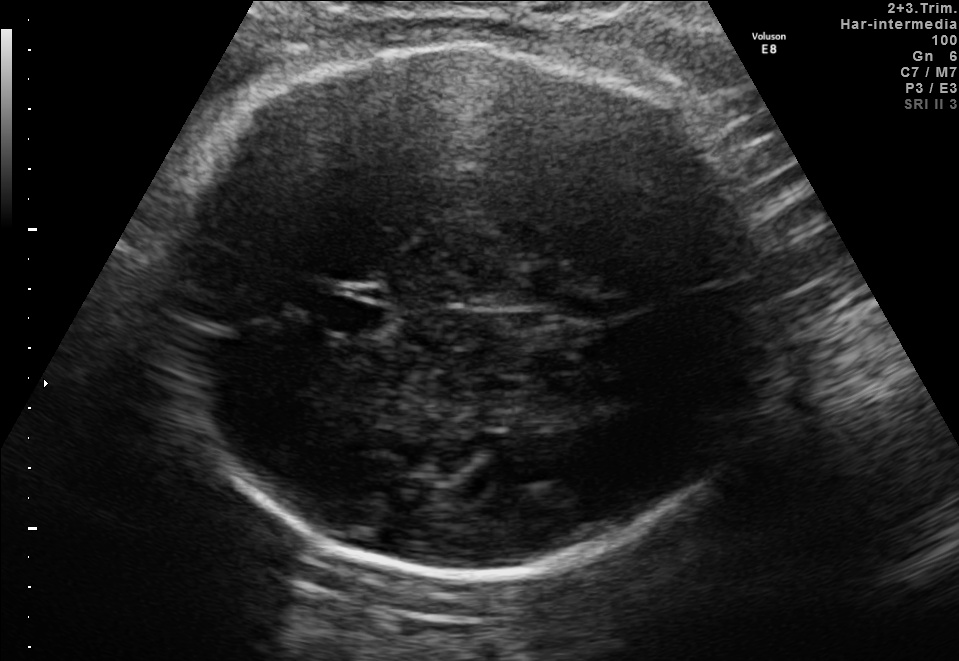
Fetal brain, trans-thalamic plane. Where is the cavum septum pellucidum?

CSP bounding box: [322,292,384,340]